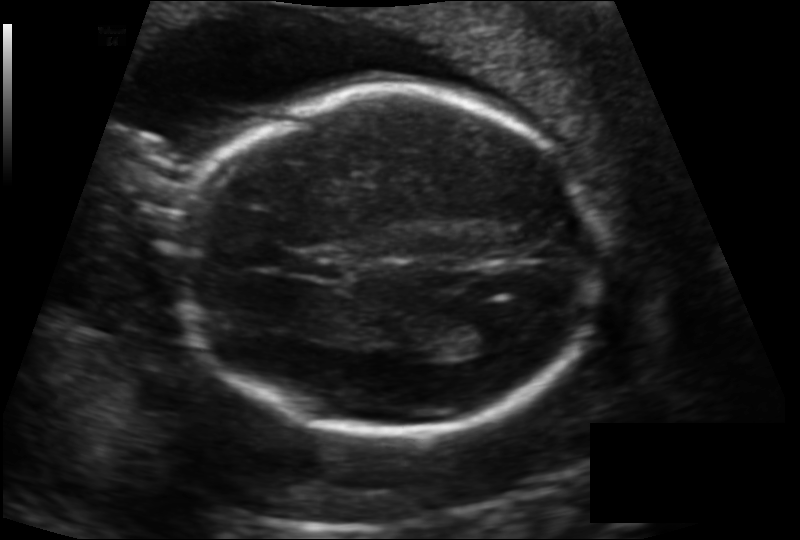
Estimate the fetal head circumference from this 2D ultrasound.

Head circumference: 176.6 mm (image width 113.2 mm).